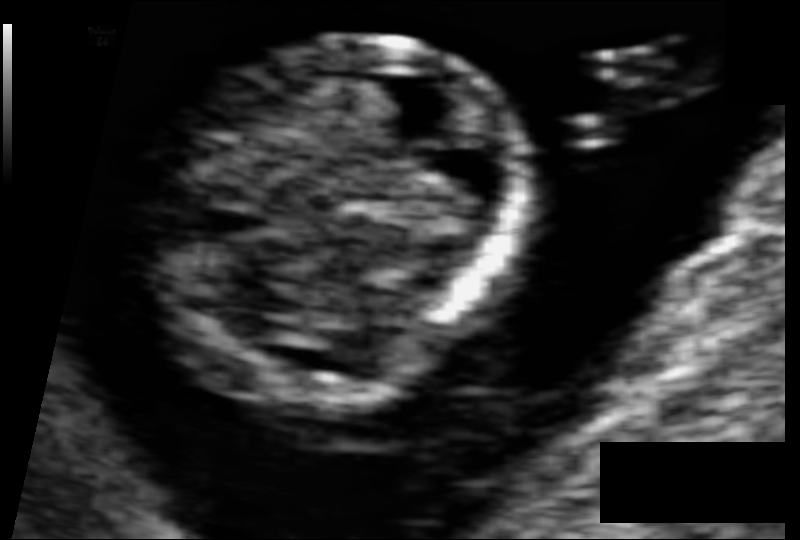
Measure the fetal head circumference shown in this ultrasound image. Image width: 43.4 mm.

Head circumference: 64.3 mm.